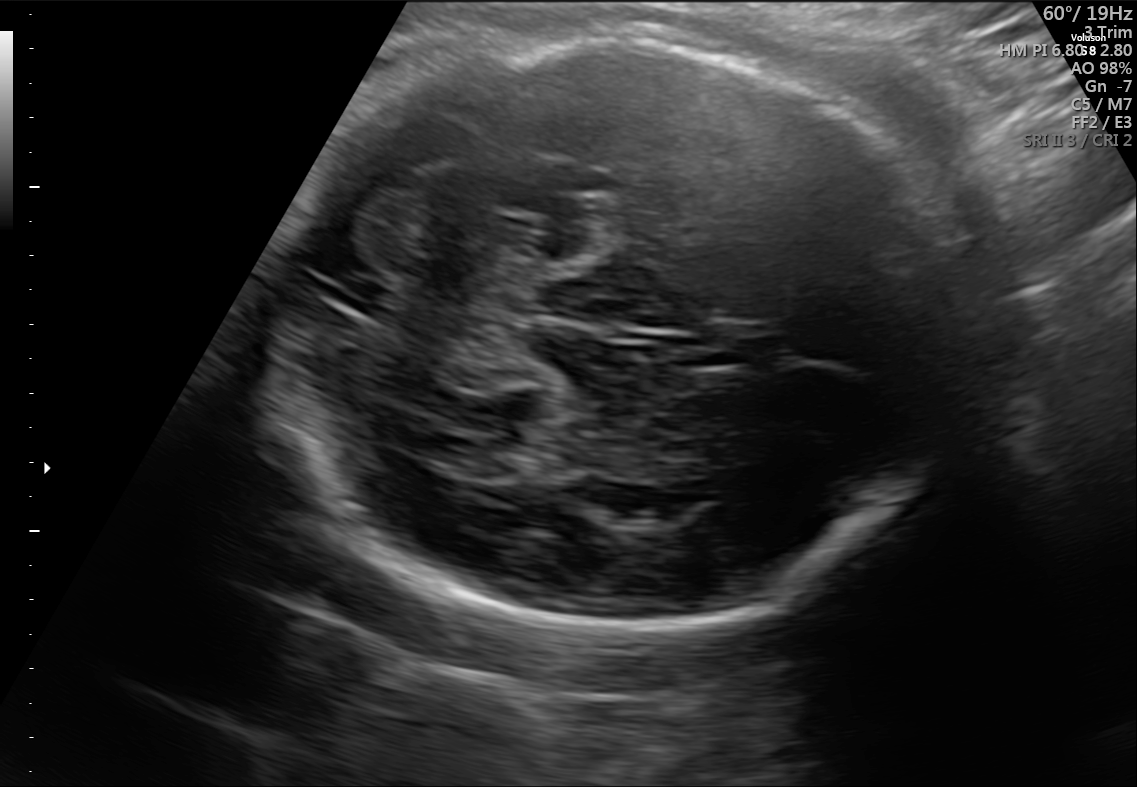
In this fetal brain, trans-cerebellum plane, give bounding boxes for the head outline, cavum septum pellucidum (CSP), and lateral ventricle (LV), where visible.

Head: [274,36,960,627]